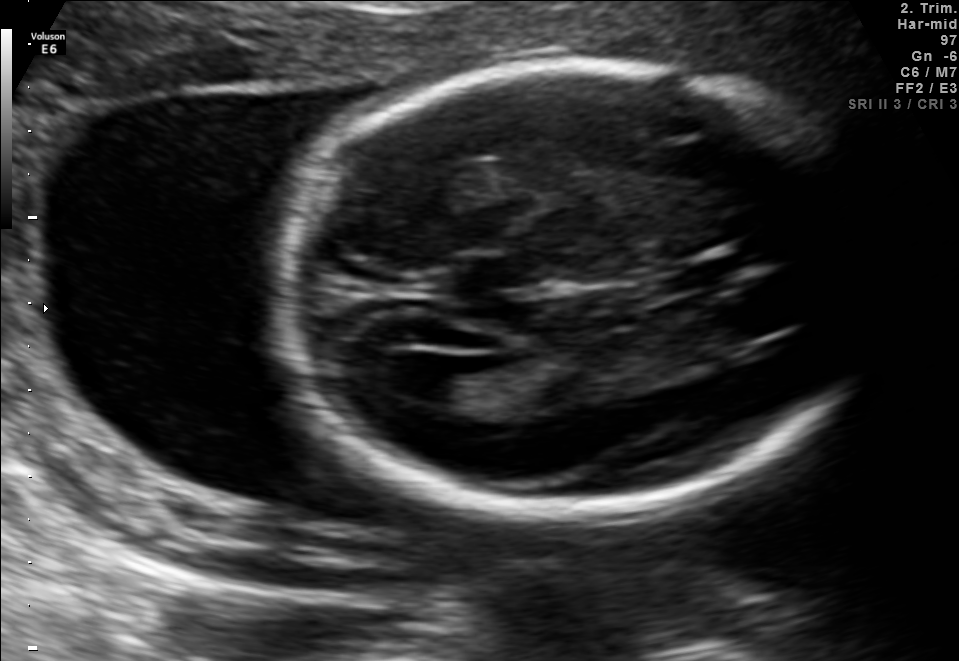
Fetal brain, trans-ventricular plane. Where is the cavum septum pellucidum?

CSP bounding box: [663,256,735,295]